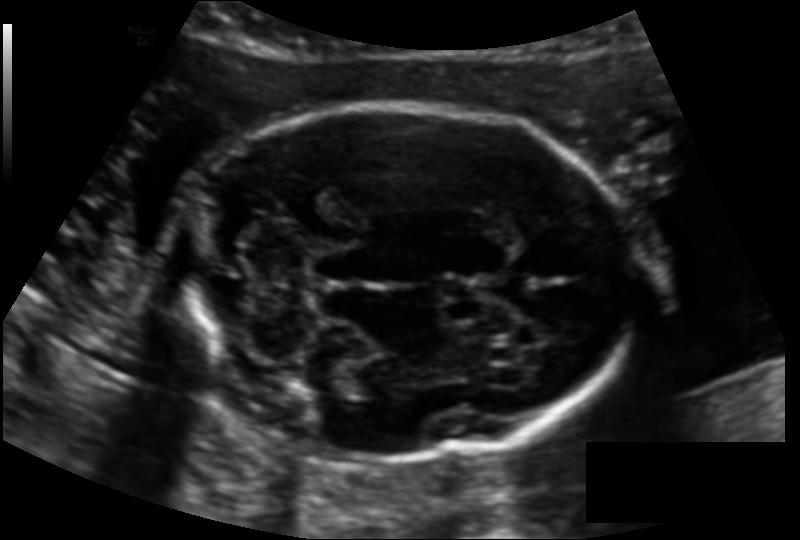
From this fetal ultrasound, estimate the head circumference (image width 102.3 mm).

Head circumference: 170.5 mm.